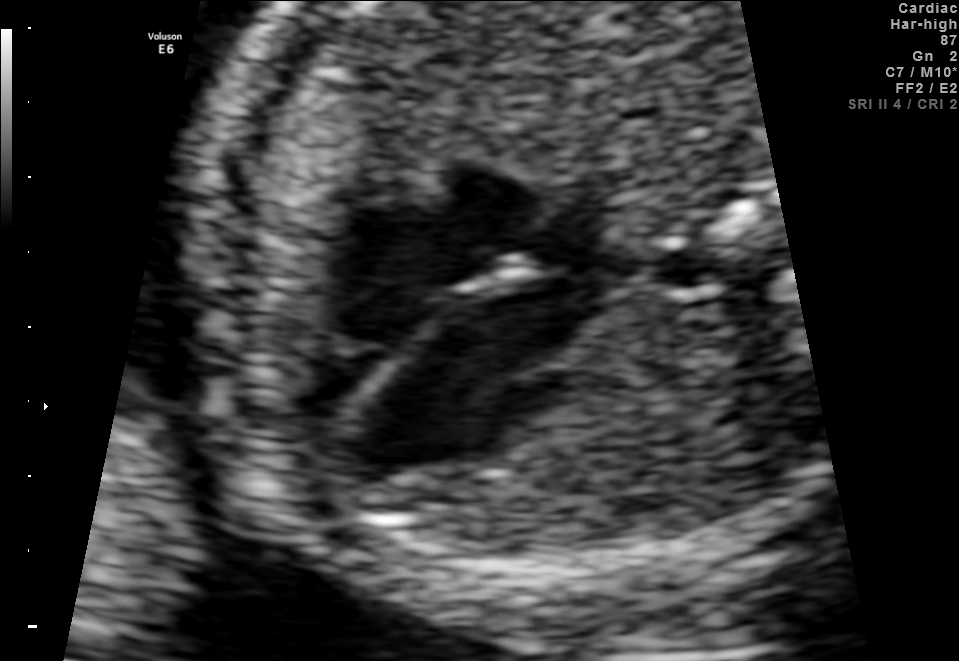
This is a 2D ultrasound frame. Does it show fetal abdomen, fetal brain, fetal femur, fetal thorax, maternal cervix, or other? If it's fetal brain and one of the three standard brain planes (trans-thalamic, trans-cerebellum, trans-ventricular), name which.

Fetal thorax